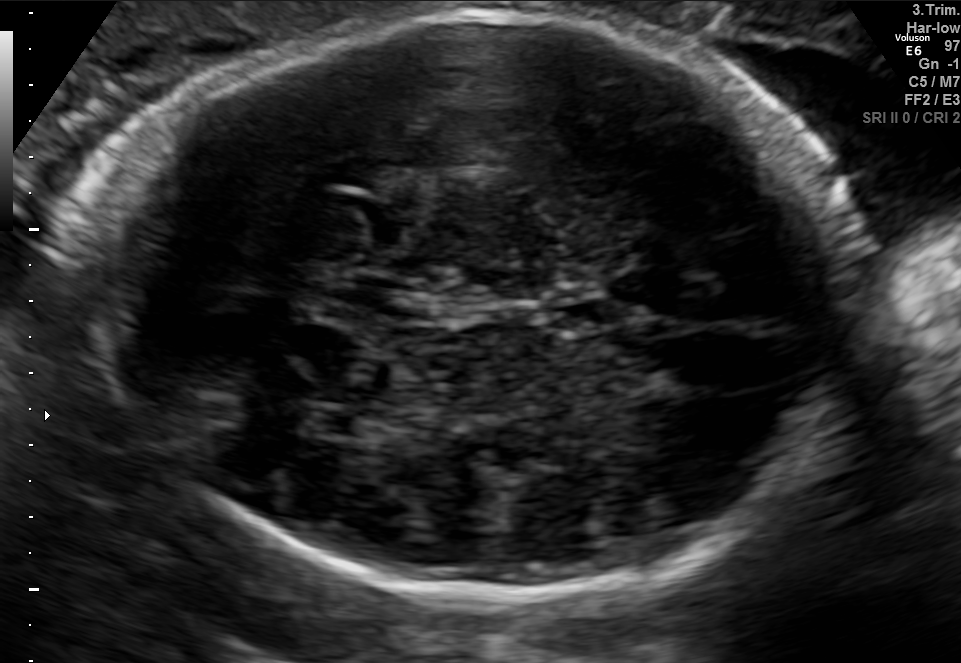
Fetal brain, trans-thalamic plane. Where is the cavum septum pellucidum?

CSP bounding box: [546,291,633,336]